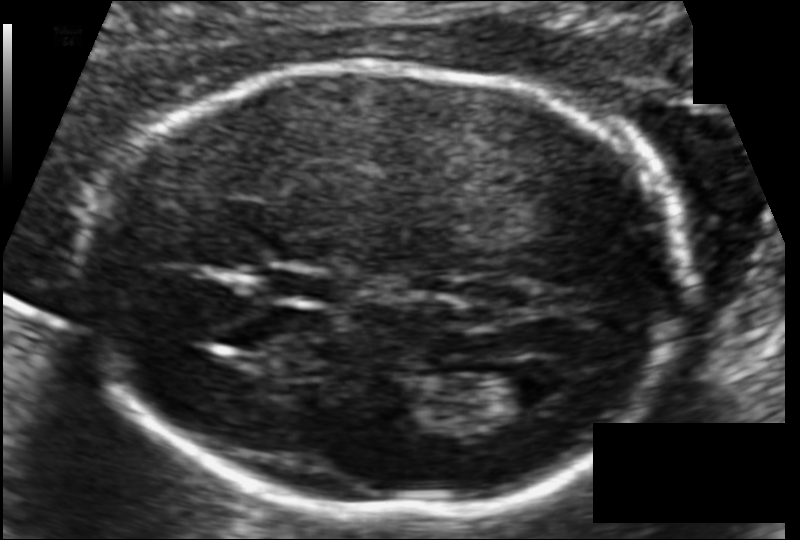
Fetal head ultrasound. Image width: 81.8 mm. Locate the fetal head.

Head: [85,66,683,510]